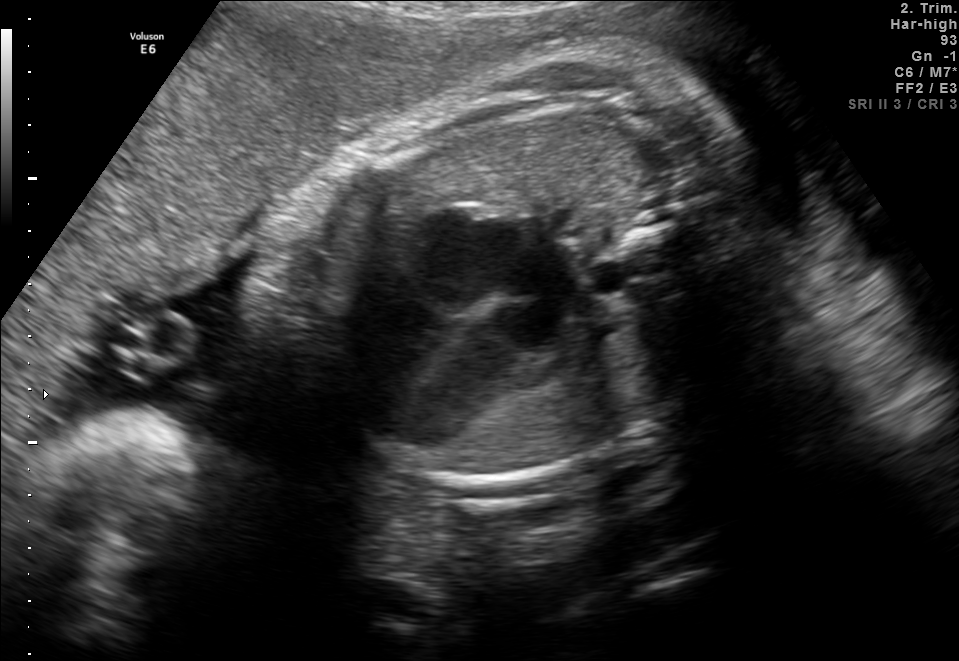
This is a 2D ultrasound frame. Does it show fetal abdomen, fetal brain, fetal femur, fetal thorax, maternal cervix, or other? If it's fetal brain and one of the three standard brain planes (trans-thalamic, trans-cerebellum, trans-ventricular), name which.

Fetal thorax